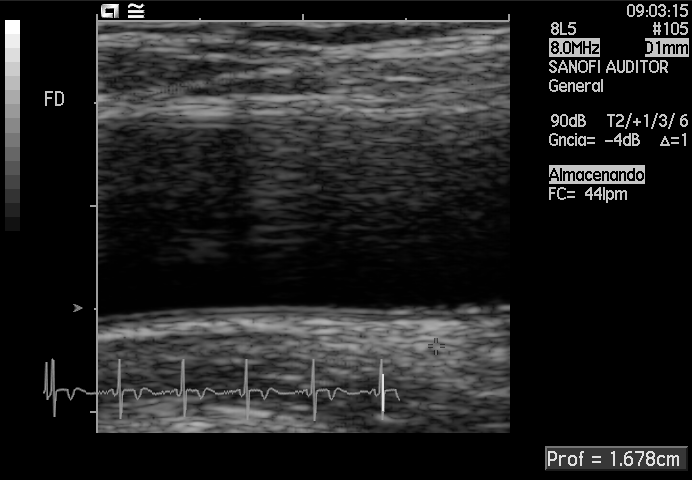
Classify this ultrasound image as one of these — fetal abdomen, fetal brain, fetal femur, fetal thorax, maternal cervix, or other. If it's fetal brain and one of the three standard brain planes (trans-thalamic, trans-cerebellum, trans-ventricular), name which.

Other